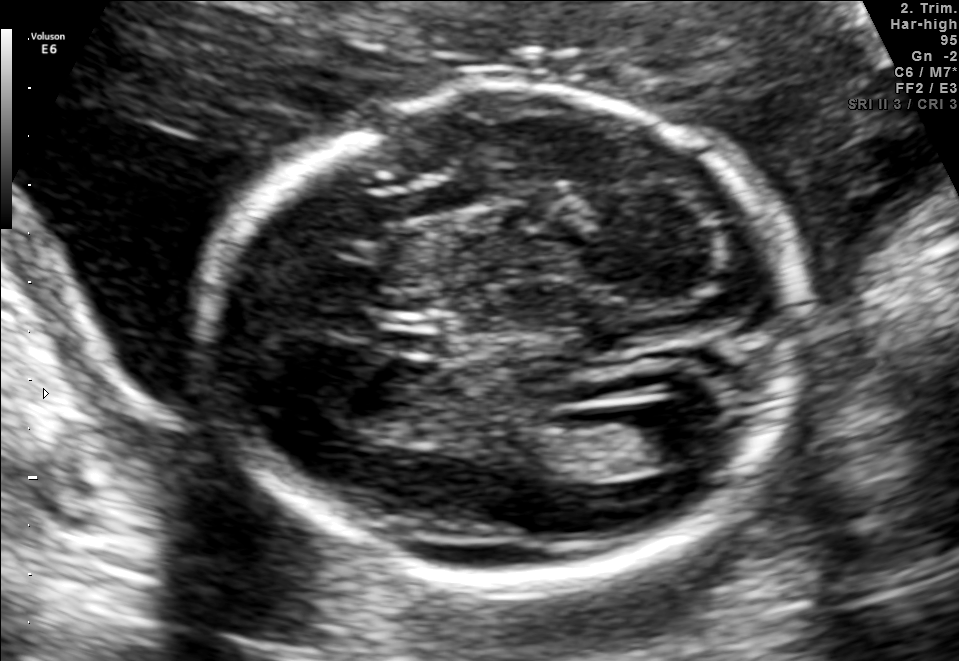
In this fetal brain, trans-ventricular plane, give the bounding box of the fetal head.

[187,75,824,600]